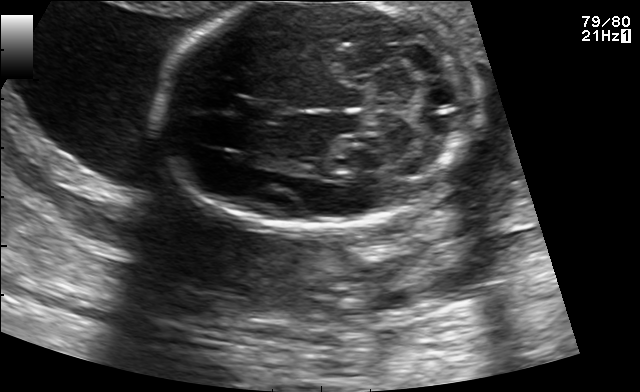
In this fetal brain, trans-cerebellum plane, give the bounding box of the fetal head.

[156,3,483,228]